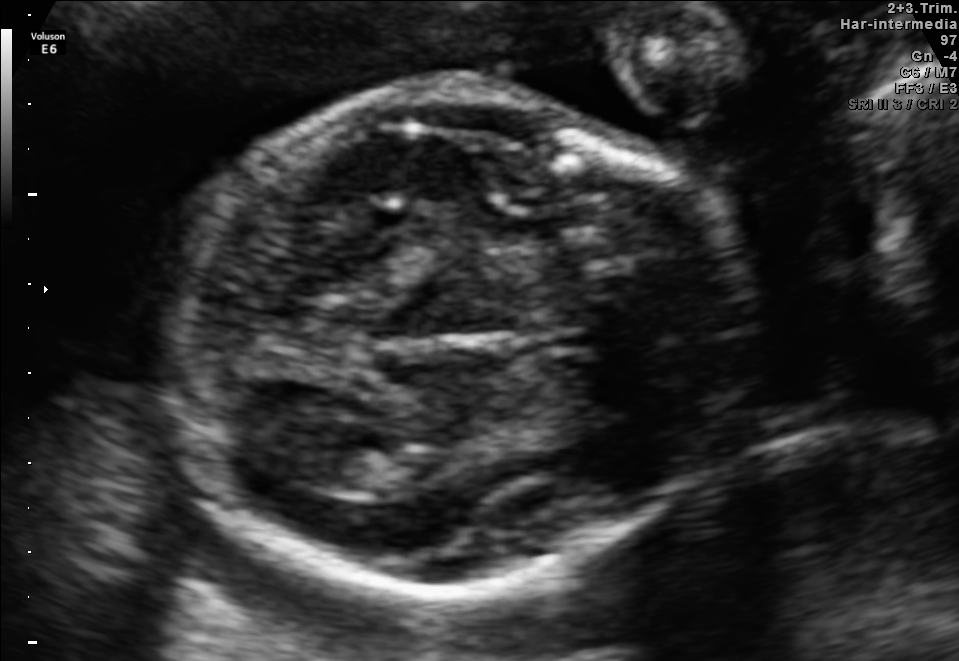
Fetal brain, trans-thalamic plane. Give [x1,y1,x2,y2] bounding boxes for each visible structure among: fetal head, CSP, LV.

Head: [161,90,758,601]
Lateral ventricle: [304,439,393,496]